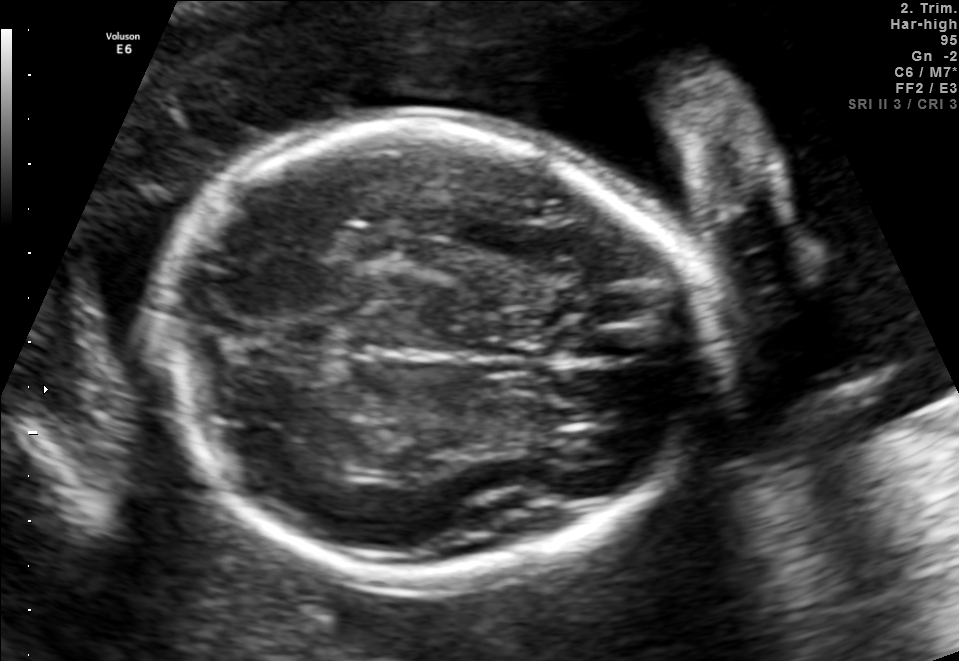
Fetal brain, trans-thalamic plane. Locate the fetal head and, if visible, the cavum septum pellucidum (CSP) and lateral ventricle (LV). Give bounding boxes as [x1,y1,x2,y2].

Head: [160,120,707,577]